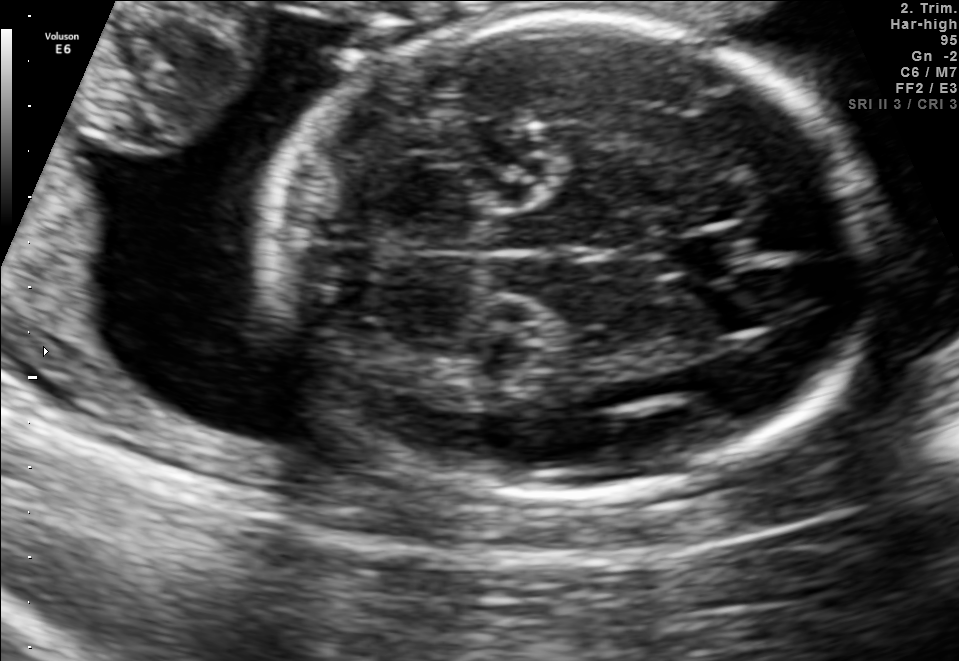
Fetal brain, trans-cerebellum plane. Where is the cavum septum pellucidum?

CSP bounding box: [667,219,754,289]